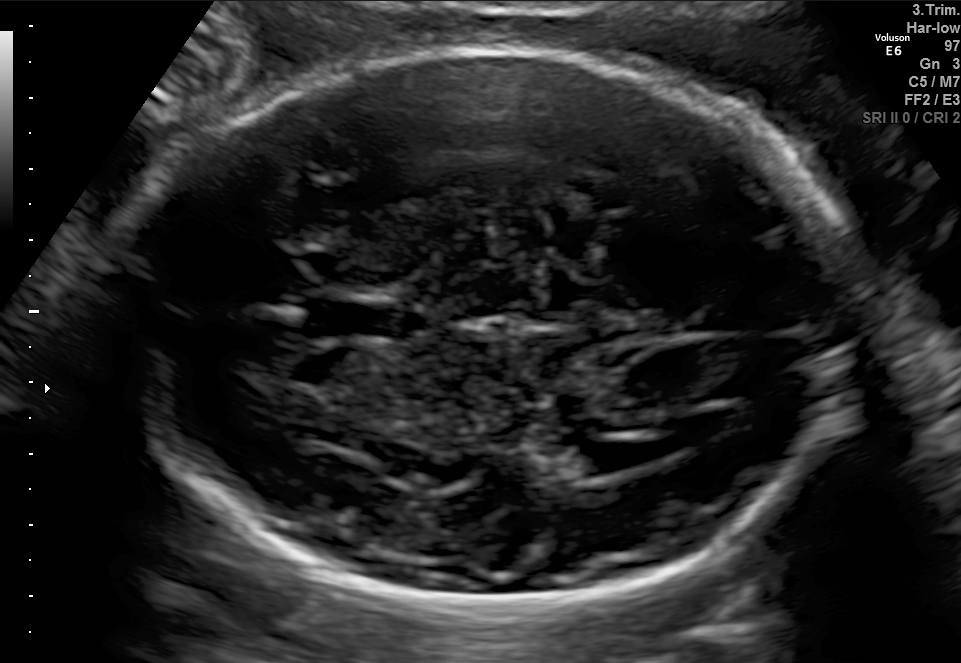
In this fetal brain, trans-ventricular plane, give the bounding box of the fetal head.

[112,44,875,617]